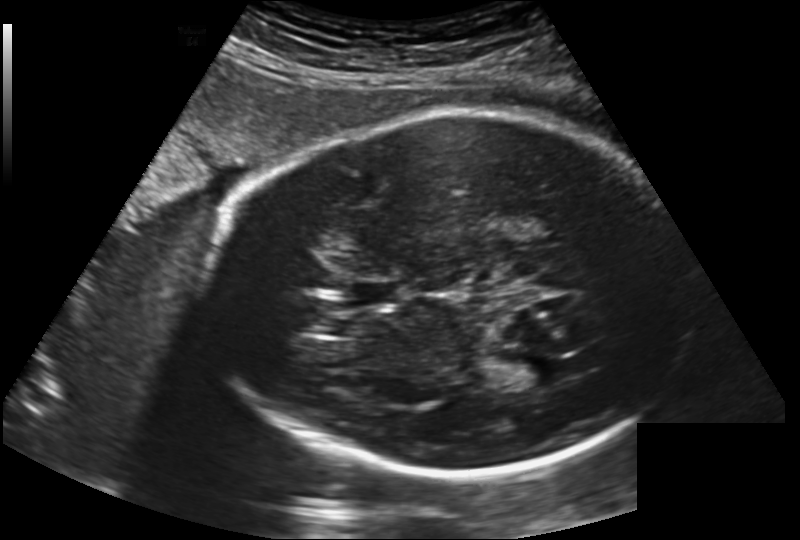
Measure the fetal head circumference shown in this ultrasound image. Image width: 161.7 mm.

Head circumference: 277.6 mm.